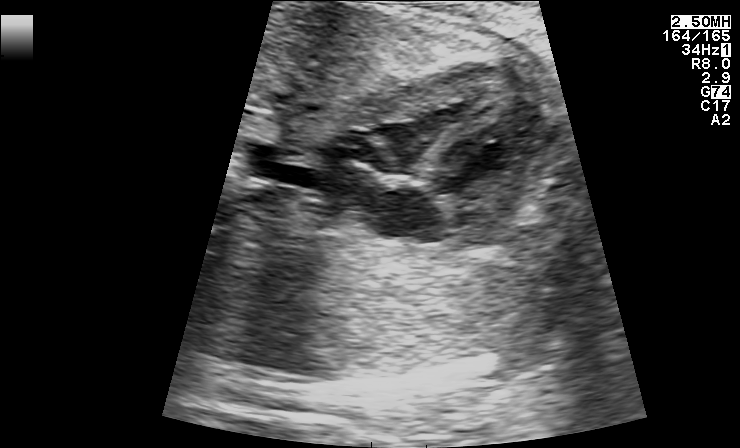
Identify the standard plane in this ultrasound image: fetal abdomen, fetal brain, fetal femur, fetal thorax, maternal cervix, or other. If it's fetal brain and one of the three standard brain planes (trans-thalamic, trans-cerebellum, trans-ventricular), name which.

Fetal thorax